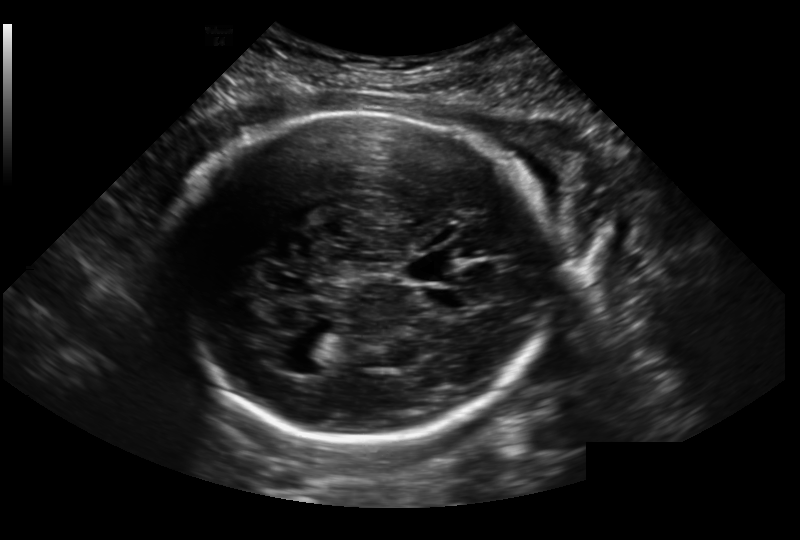
In this fetal head ultrasound, give the bounding box of the fetal head. Image width: 188.7 mm.

[176,109,549,443]